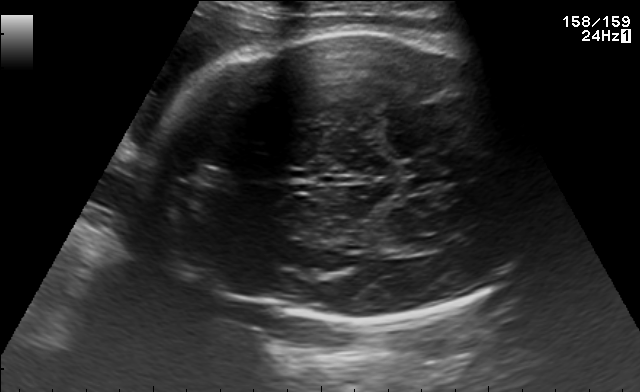
Fetal brain, trans-thalamic plane. Give [x1,y1,x2,y2] bounding boxes for each visible structure among: fetal head, CSP, LV.

Head: [141,27,532,324]
Lateral ventricle: [380,236,429,259]